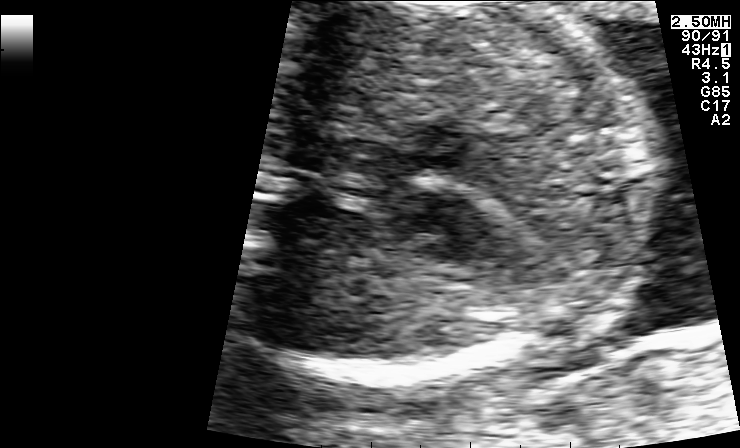
This is a 2D ultrasound frame. Does it show fetal abdomen, fetal brain, fetal femur, fetal thorax, maternal cervix, or other? If it's fetal brain and one of the three standard brain planes (trans-thalamic, trans-cerebellum, trans-ventricular), name which.

Fetal thorax